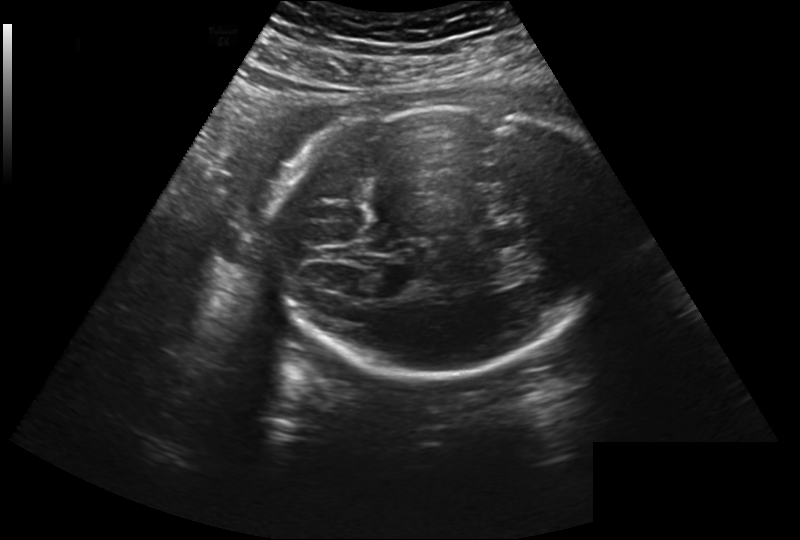
Estimate the fetal head circumference from this 2D ultrasound.

Head circumference: 264.3 mm (image width 208.3 mm).